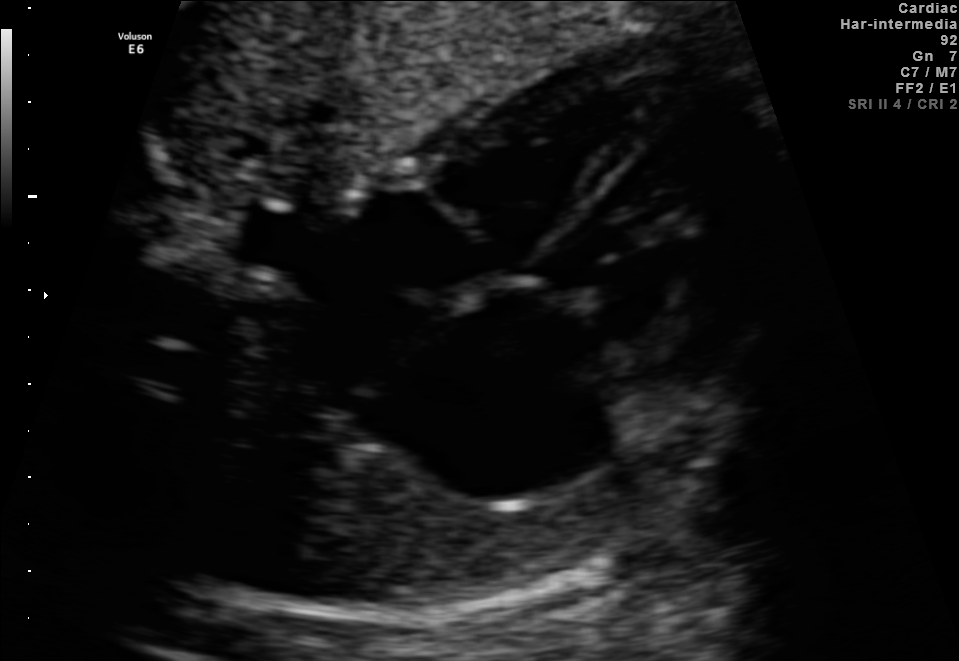
Which standard ultrasound plane is shown: fetal abdomen, fetal brain, fetal femur, fetal thorax, maternal cervix, or other? If it's fetal brain and one of the three standard brain planes (trans-thalamic, trans-cerebellum, trans-ventricular), name which.

Fetal thorax